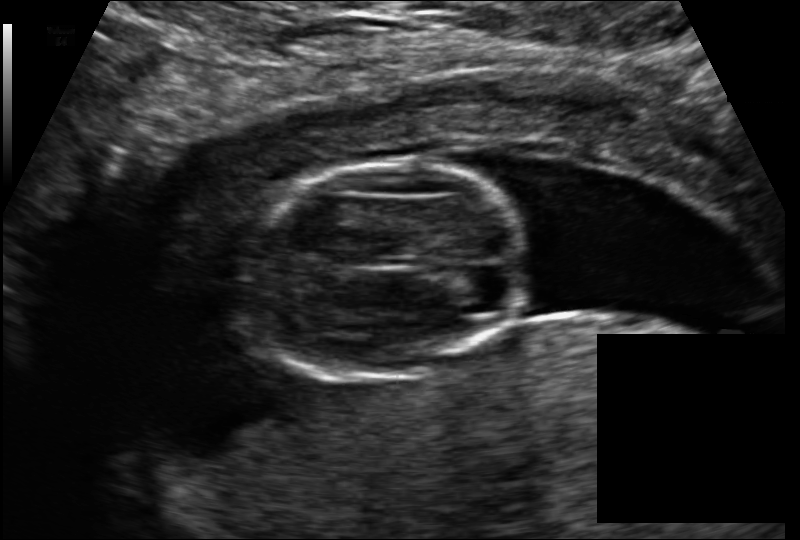
In this fetal head ultrasound, give bounding boxes for the head outline, cavum septum pellucidum (CSP), and lateral ventricle (LV), where visible. Image width: 91.0 mm.

Head: [244,162,524,378]